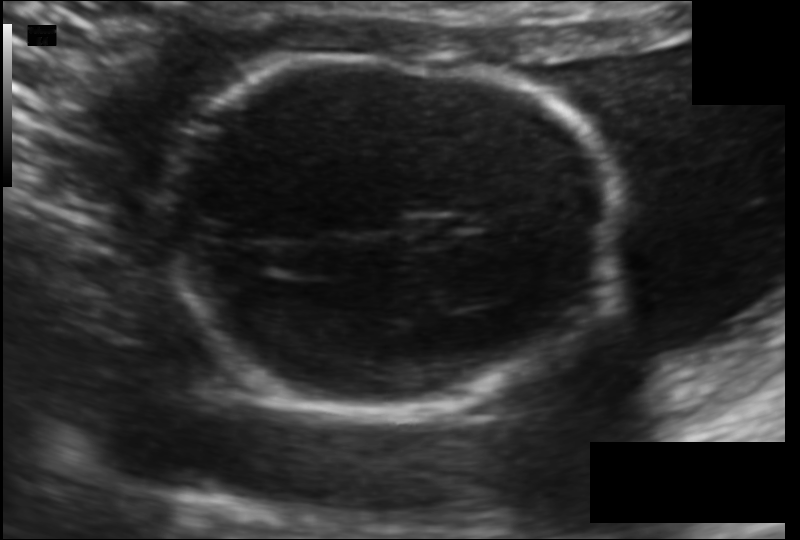
In this fetal head ultrasound, give the bounding box of the fetal head. Image width: 91.8 mm.

[165,57,620,416]